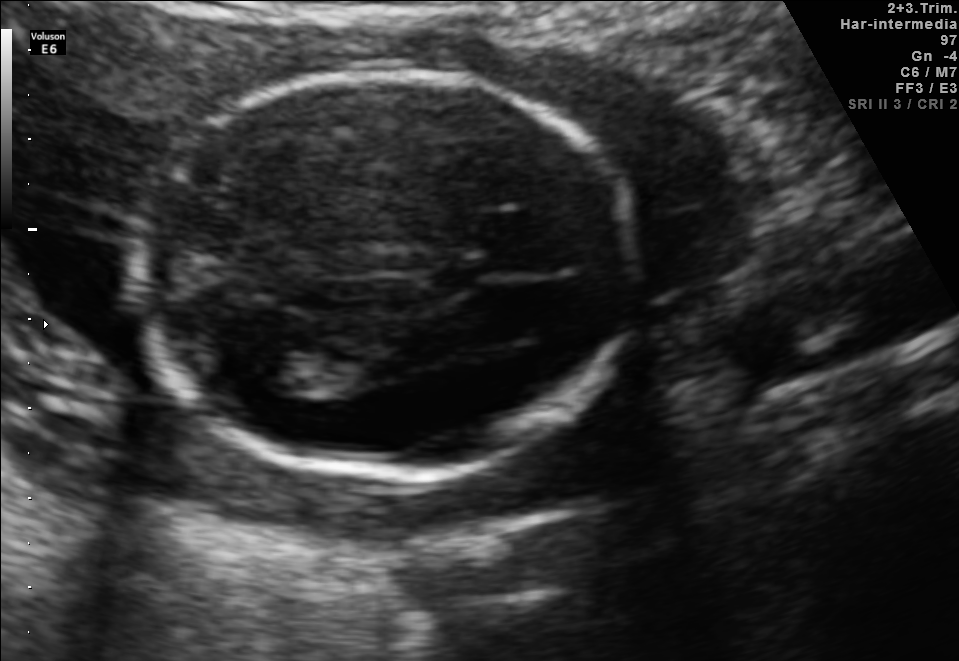
Fetal brain, trans-ventricular plane. Locate the fetal head.

Head: [124,65,647,484]